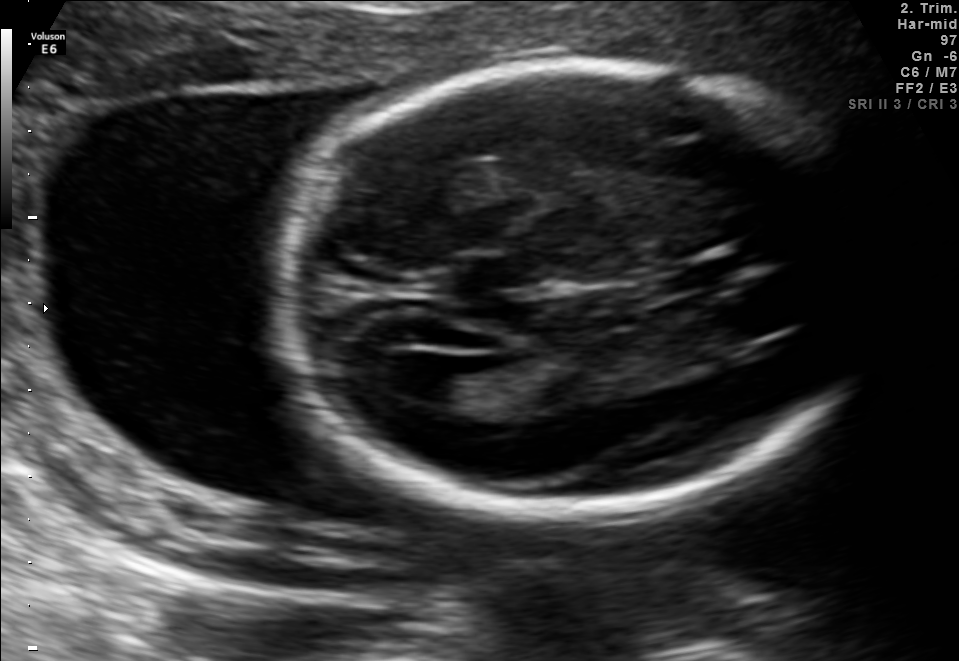
In this fetal brain, trans-ventricular plane, give the bounding box of the cavum septum pellucidum.

[663,256,735,295]